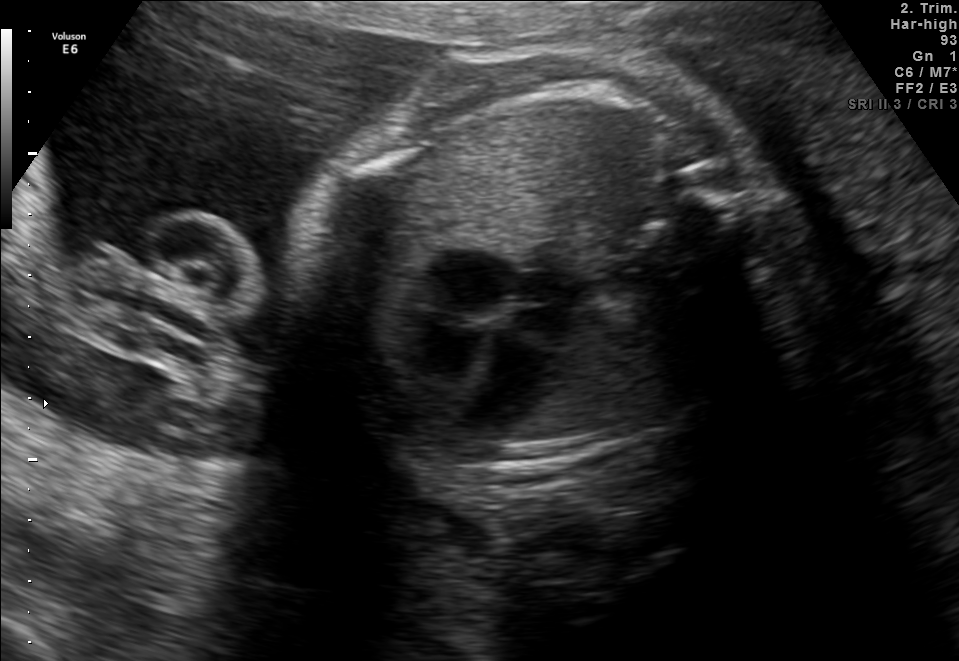
Classify this ultrasound image as one of these — fetal abdomen, fetal brain, fetal femur, fetal thorax, maternal cervix, or other. If it's fetal brain and one of the three standard brain planes (trans-thalamic, trans-cerebellum, trans-ventricular), name which.

Fetal thorax